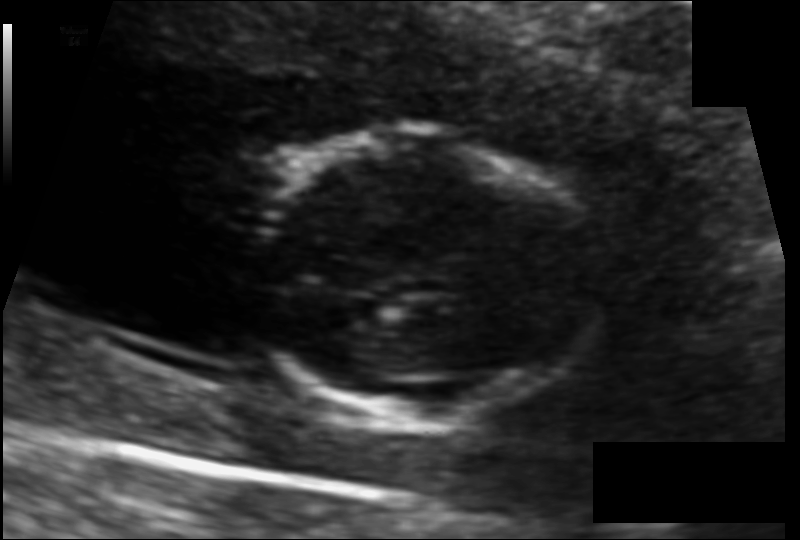
In this fetal head ultrasound, give bounding boxes for the head outline, cavum septum pellucidum (CSP), and lateral ventricle (LV), where visible. Image width: 72.8 mm.

Head: [249,138,606,418]